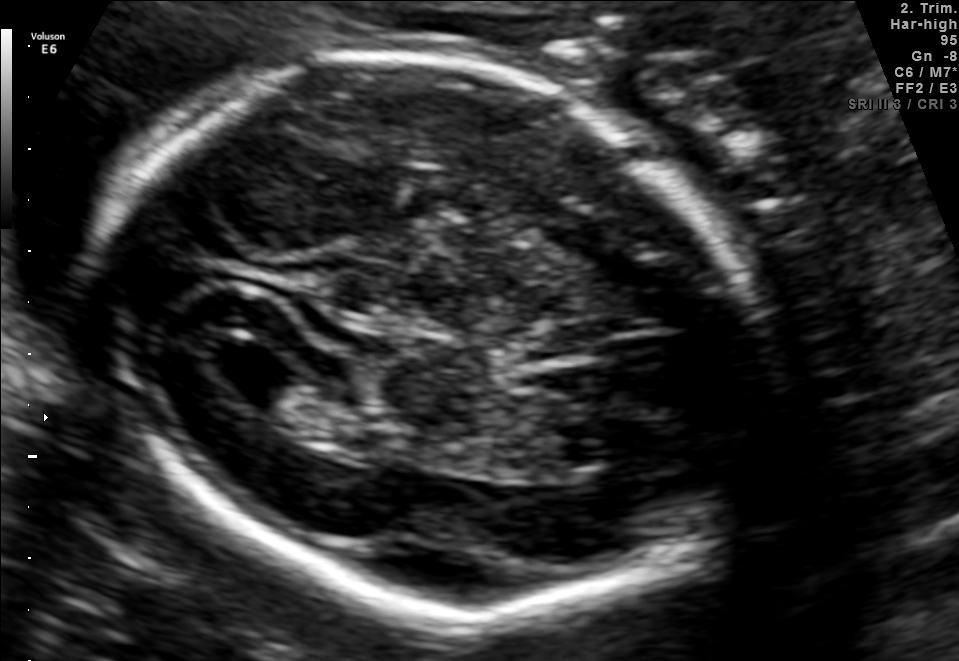
In this fetal brain, trans-ventricular plane, give bounding boxes for the head outline, cavum septum pellucidum (CSP), and lateral ventricle (LV), where visible.

Head: [83,41,788,638]
Lateral ventricle: [199,324,301,414]